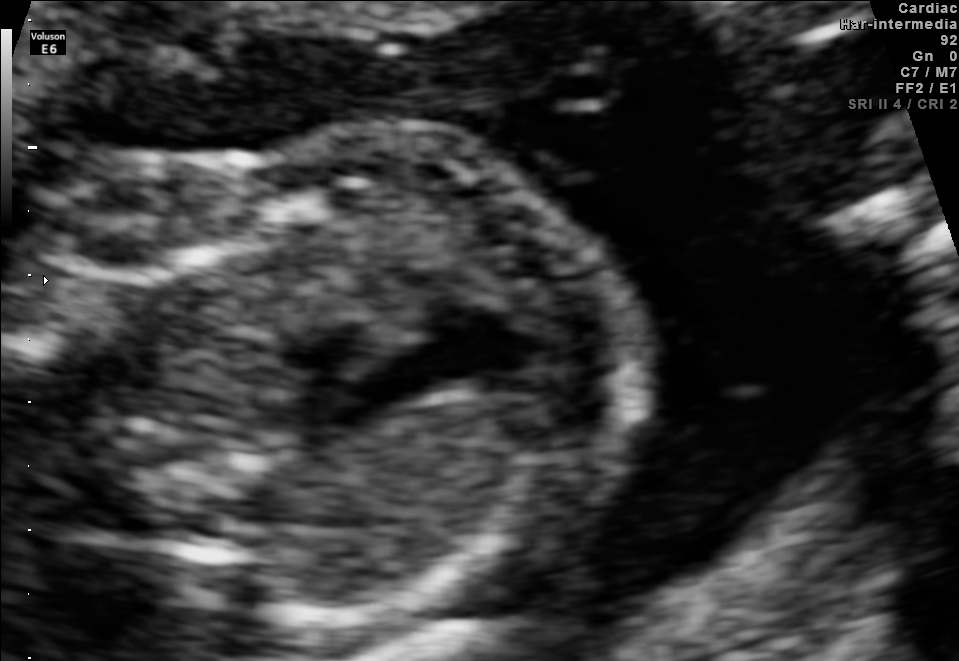
This is a 2D ultrasound frame. Does it show fetal abdomen, fetal brain, fetal femur, fetal thorax, maternal cervix, or other? If it's fetal brain and one of the three standard brain planes (trans-thalamic, trans-cerebellum, trans-ventricular), name which.

Other